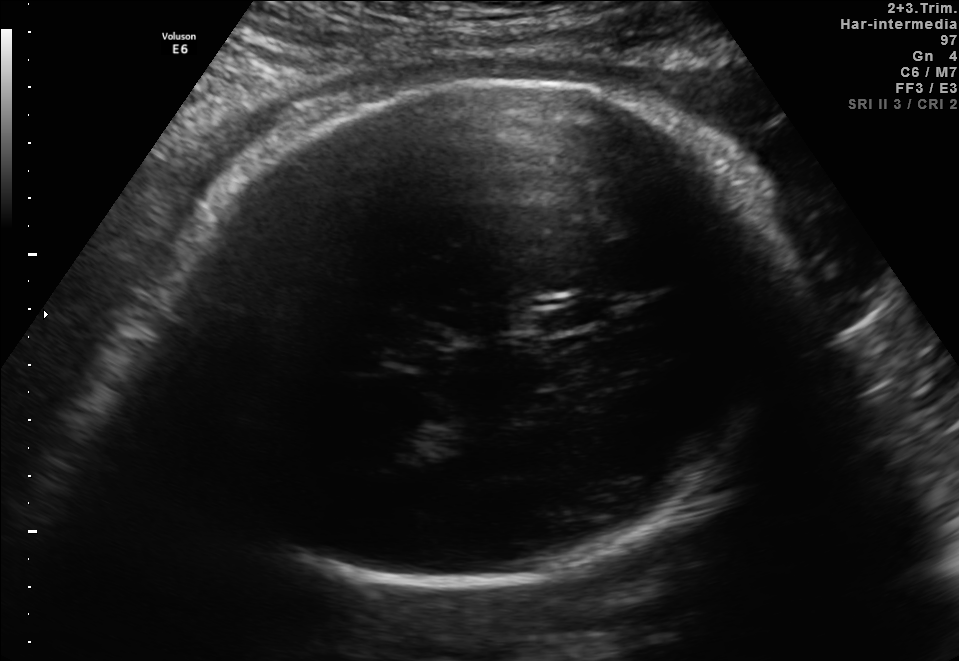
Fetal brain, trans-thalamic plane. Give [x1,y1,x2,y2] bounding boxes for each visible structure among: fetal head, CSP, LV.

Head: [162,80,797,583]
CSP: [529,300,601,336]